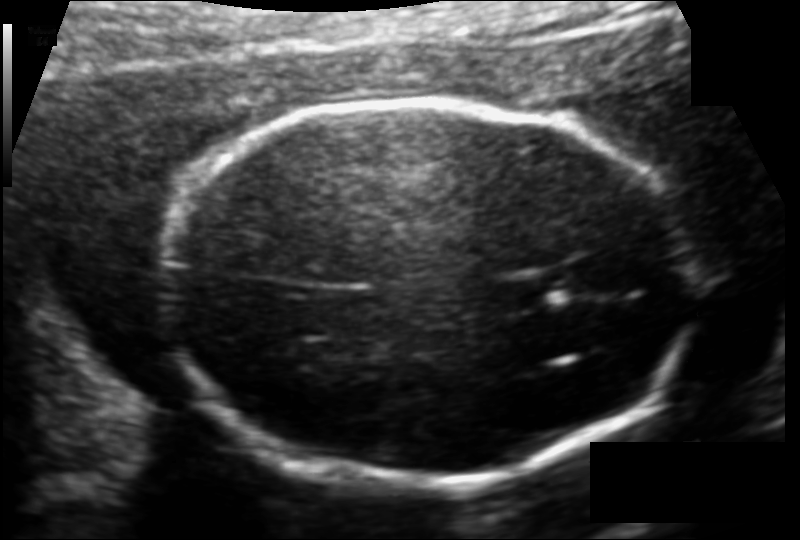
Fetal head ultrasound. Image width: 95.0 mm. Locate the fetal head and, if visible, the cavum septum pellucidum (CSP) and lateral ventricle (LV). Give bounding boxes as [x1,y1,x2,y2].

Head: [166,101,694,488]
CSP: [494,267,563,313]